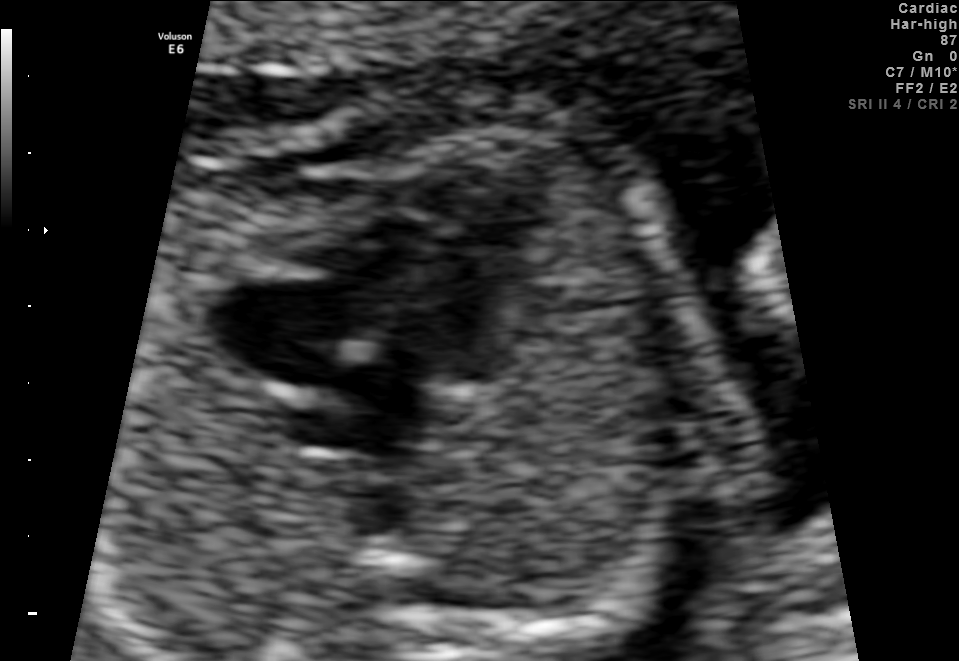
Which standard ultrasound plane is shown: fetal abdomen, fetal brain, fetal femur, fetal thorax, maternal cervix, or other? If it's fetal brain and one of the three standard brain planes (trans-thalamic, trans-cerebellum, trans-ventricular), name which.

Fetal thorax